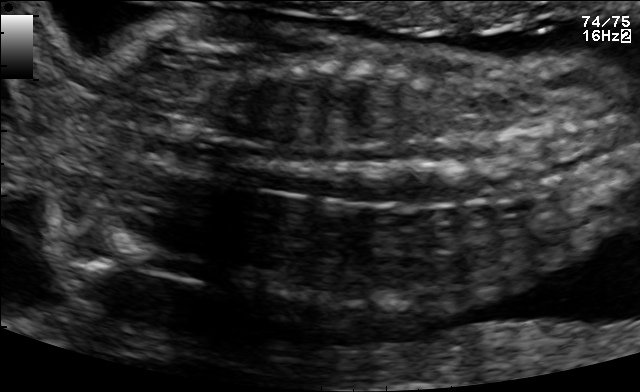
This is a 2D ultrasound frame. Does it show fetal abdomen, fetal brain, fetal femur, fetal thorax, maternal cervix, or other? If it's fetal brain and one of the three standard brain planes (trans-thalamic, trans-cerebellum, trans-ventricular), name which.

Other